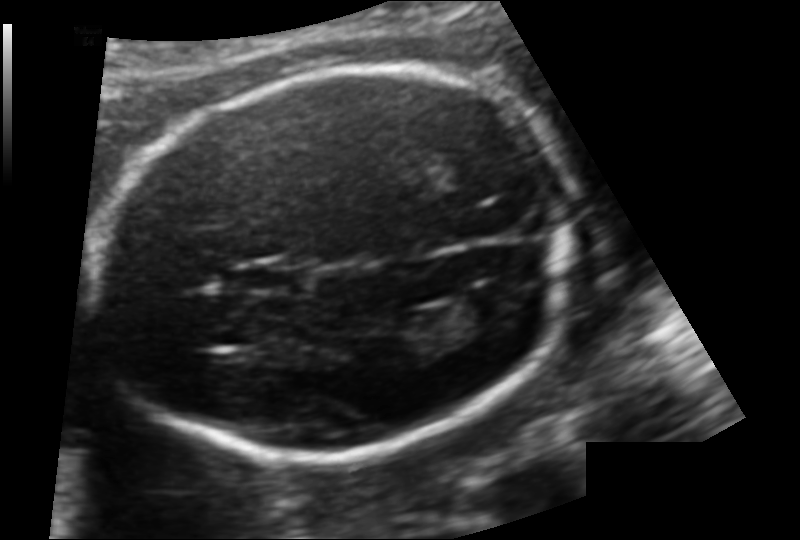
Fetal head ultrasound. Image width: 98.8 mm. Locate the fetal head and, if visible, the cavum septum pellucidum (CSP) and lateral ventricle (LV). Give bounding boxes as [x1,y1,x2,y2].

Head: [95,69,570,466]
CSP: [230,255,308,300]
Lateral ventricle: [443,282,510,337]